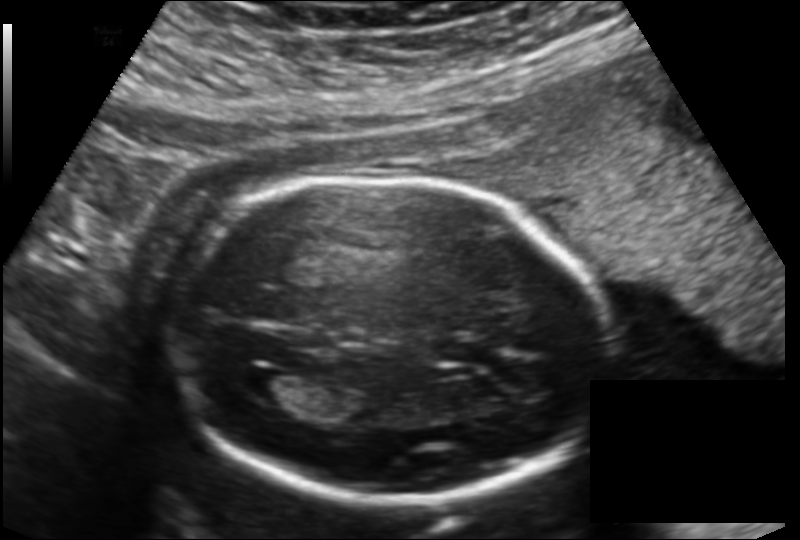
Fetal head ultrasound. Image width: 120.4 mm. Locate the cavum septum pellucidum.

CSP: [435,337,488,366]